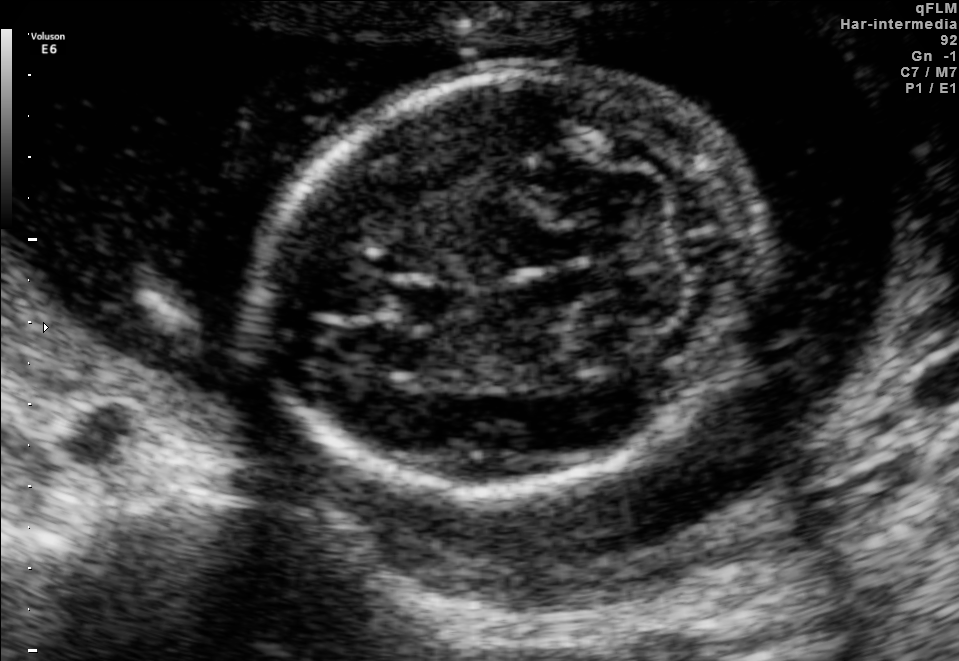
Fetal brain, trans-cerebellum plane. Where is the fetal head?

Head bounding box: [264,66,755,497]